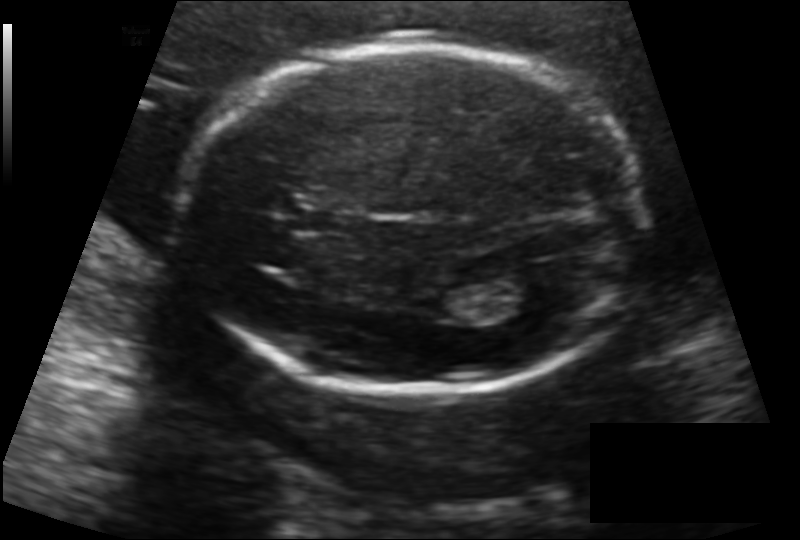
Fetal head ultrasound. Image width: 113.3 mm. Where is the lateral ventricle?

Lateral ventricle bounding box: [489,268,558,320]